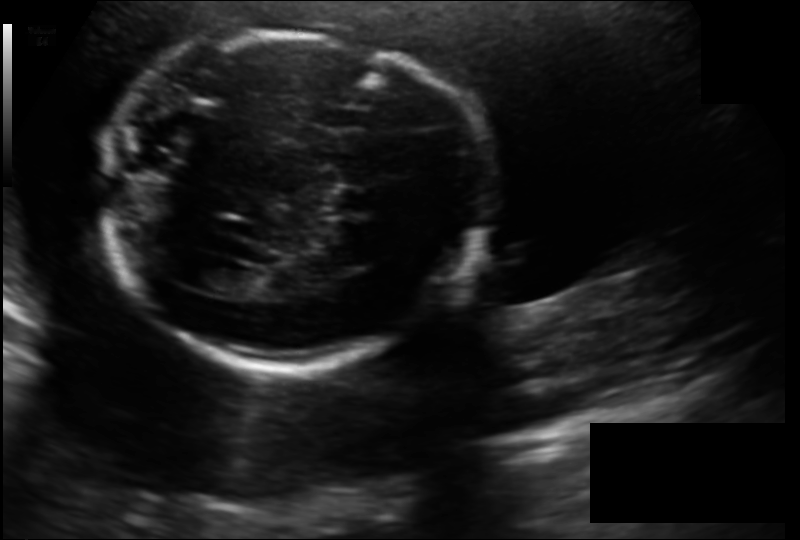
What is the fetal head circumference? Image width is 126.7 mm.

187.8 mm